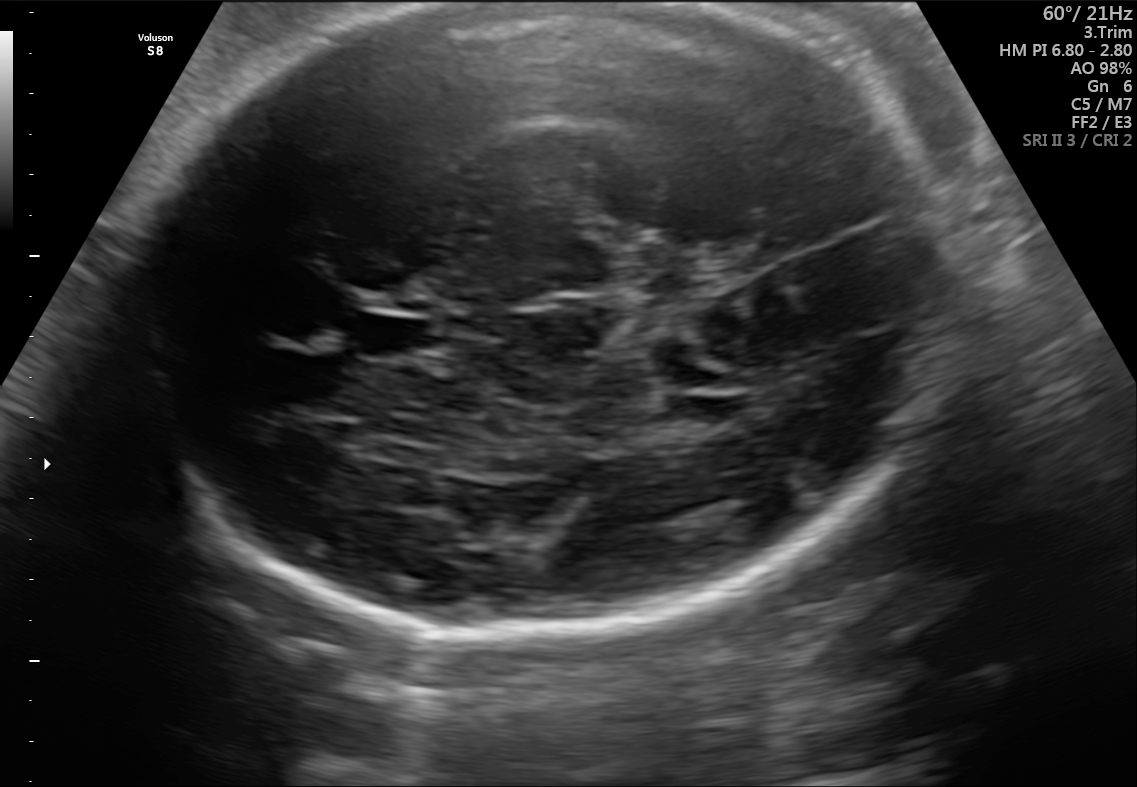
Fetal brain, trans-thalamic plane. Locate the fetal head and, if visible, the cavum septum pellucidum (CSP) and lateral ventricle (LV). Give bounding boxes as [x1,y1,x2,y2].

Head: [128,4,950,645]
CSP: [357,314,432,360]